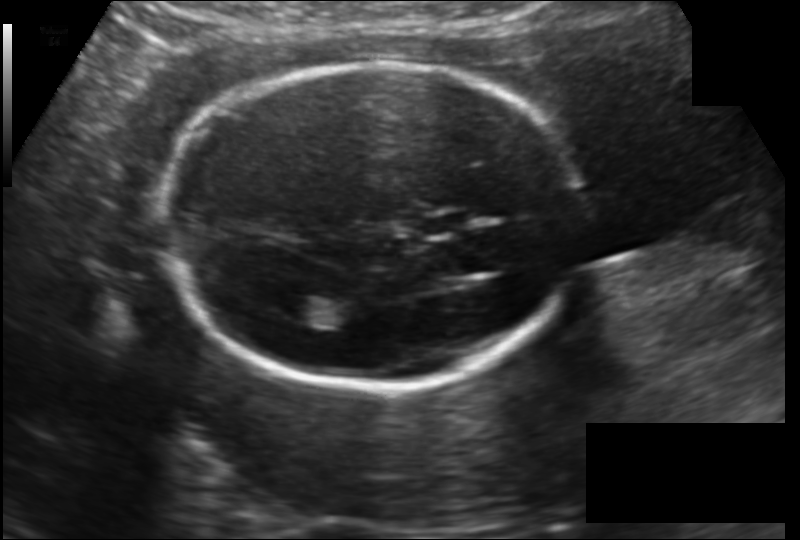
Fetal head ultrasound. Image width: 118.1 mm. Locate the cavum septum pellucidum.

CSP: [413,206,475,243]